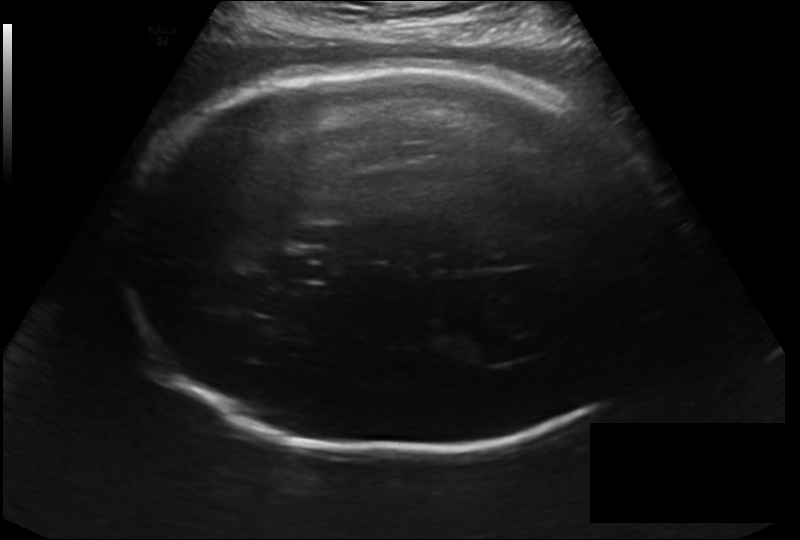
Fetal head ultrasound. Image width: 171.6 mm. Where is the lateral ventricle?

Lateral ventricle bounding box: [467,334,531,369]